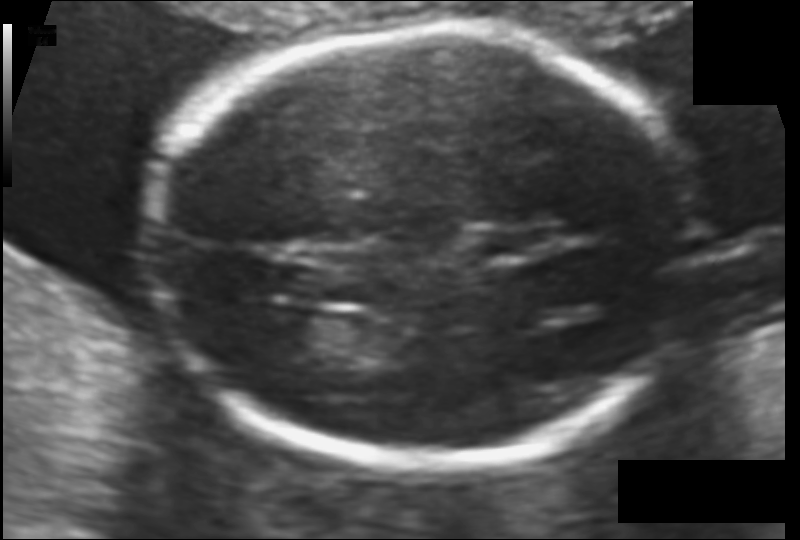
Estimate the fetal head circumference from this 2D ultrasound.

Head circumference: 164.4 mm (image width 82.1 mm).